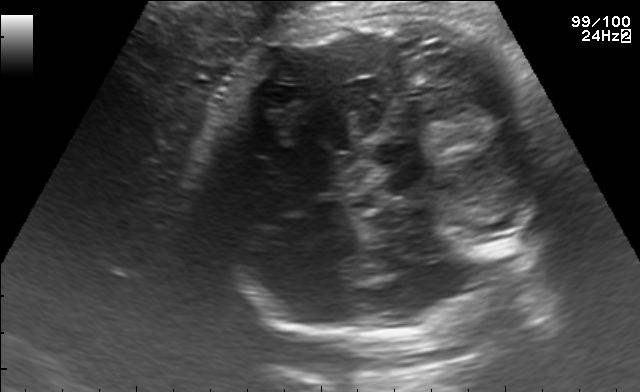
In this fetal brain, trans-cerebellum plane, give bounding boxes for the head outline, cavum septum pellucidum (CSP), and lateral ventricle (LV), where visible.

Head: [202,3,559,340]